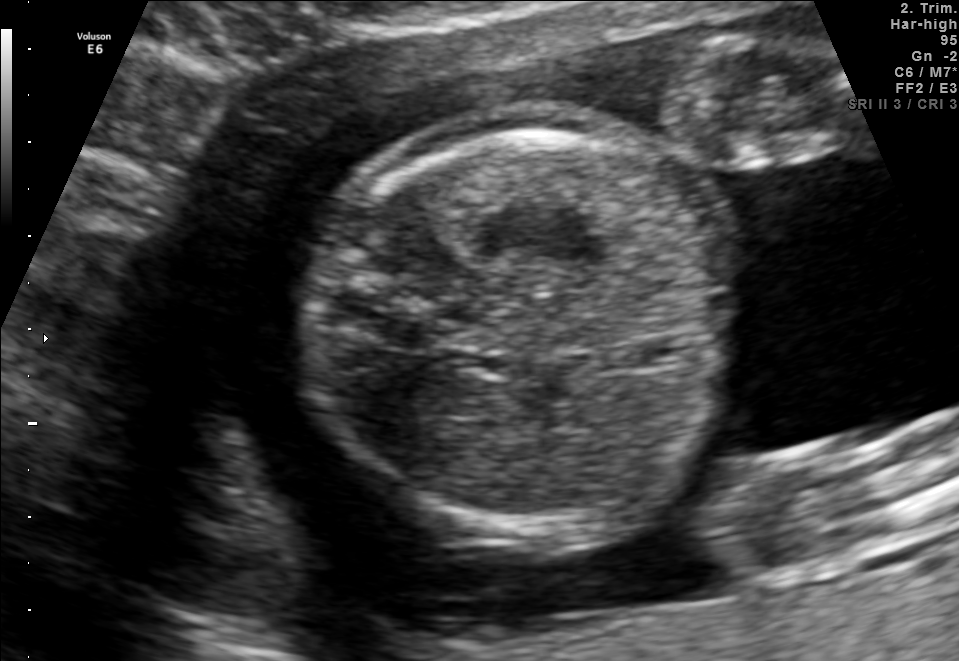
Identify the standard plane in this ultrasound image: fetal abdomen, fetal brain, fetal femur, fetal thorax, maternal cervix, or other. If it's fetal brain and one of the three standard brain planes (trans-thalamic, trans-cerebellum, trans-ventricular), name which.

Fetal abdomen